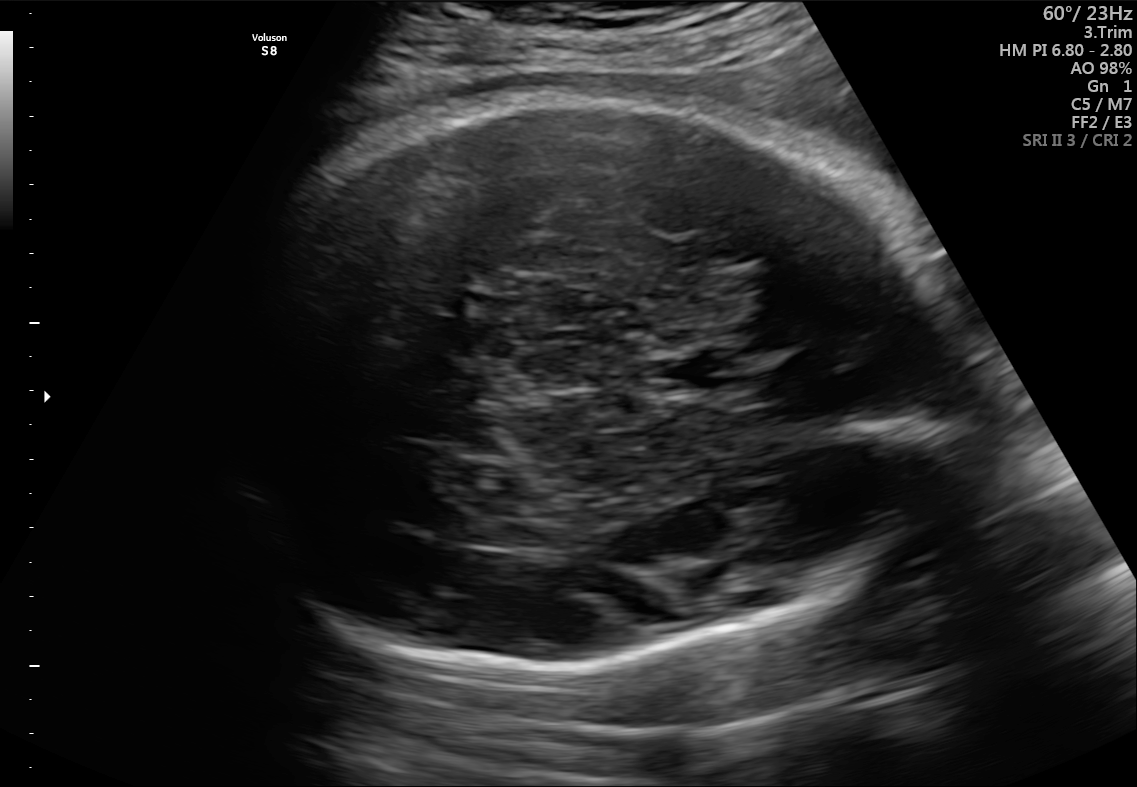
Fetal brain, trans-thalamic plane. Locate the fetal head.

Head: [215,95,941,670]